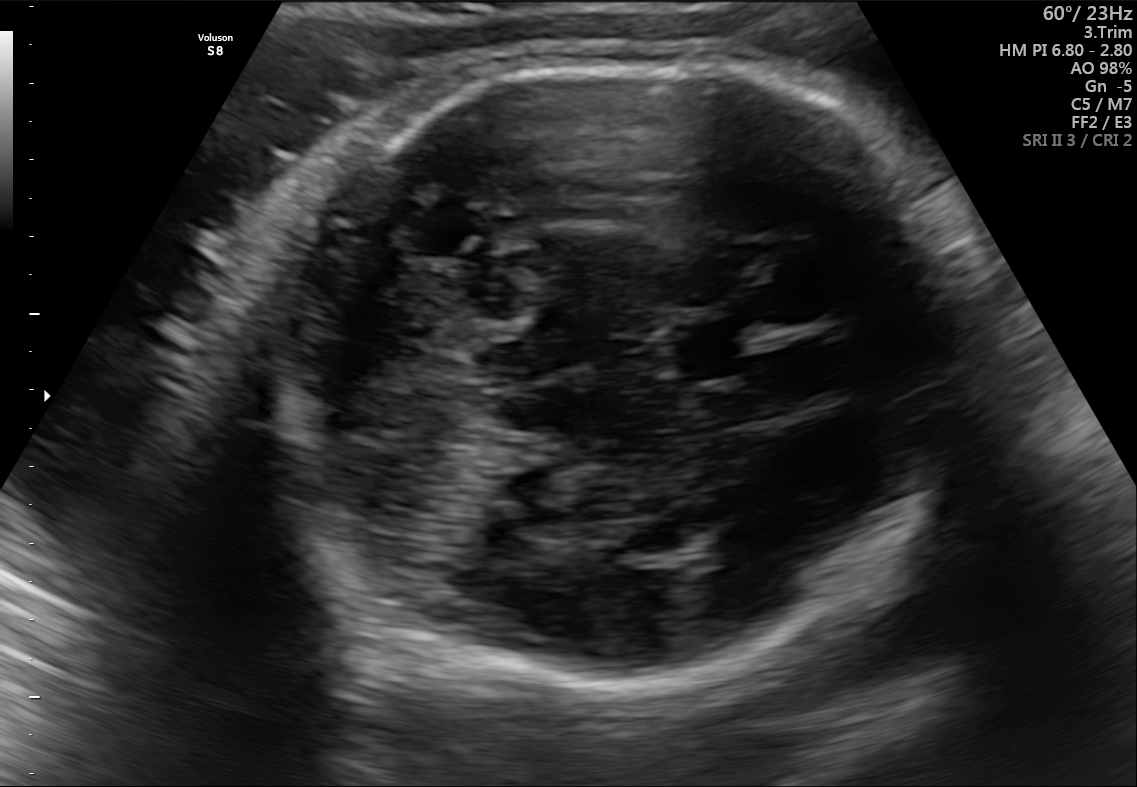
Fetal brain, trans-cerebellum plane. Locate the cavum septum pellucidum.

CSP: [656,306,764,391]